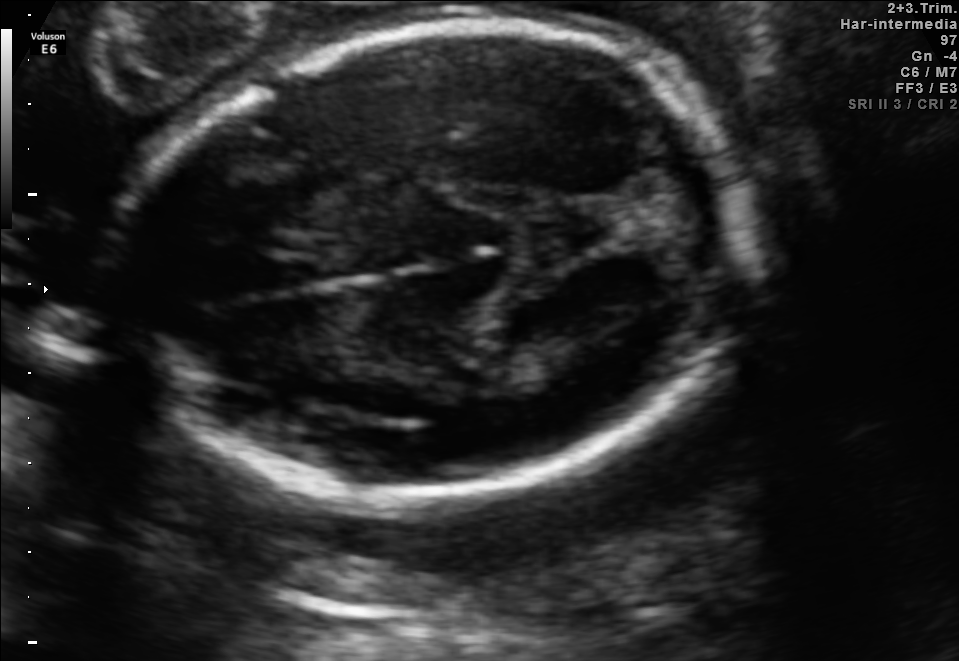
Fetal brain, trans-thalamic plane. Give [x1,y1,x2,y2] bounding boxes for each visible structure among: fetal head, CSP, LV.

Head: [122,26,747,511]